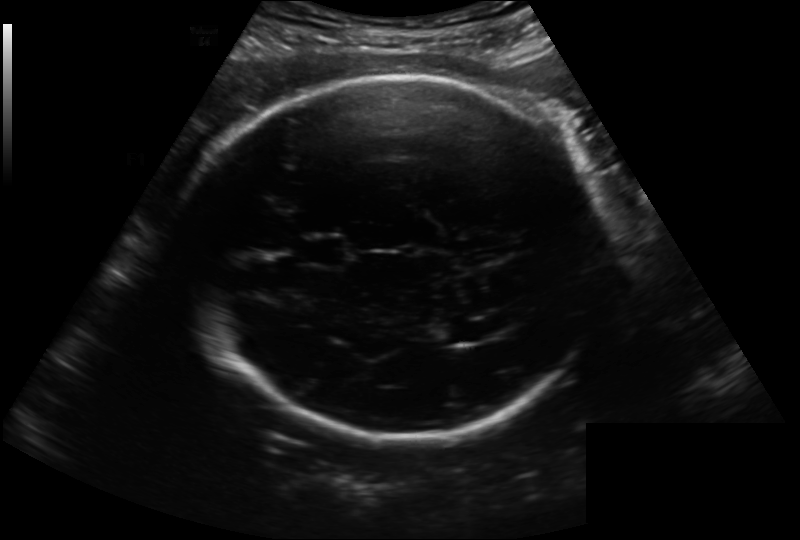
What is the fetal head circumference? Image width is 177.3 mm.

281.6 mm